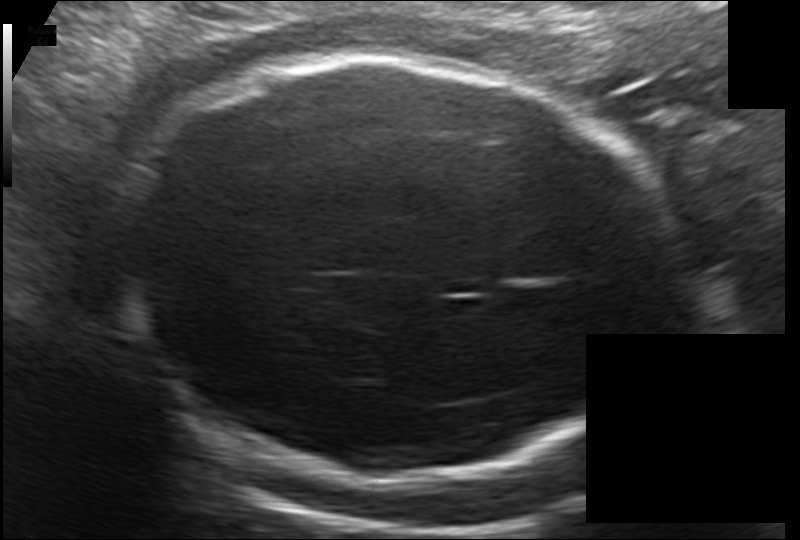
Fetal head ultrasound. Image width: 138.0 mm. Where is the fetal head?

Head bounding box: [116,55,672,480]